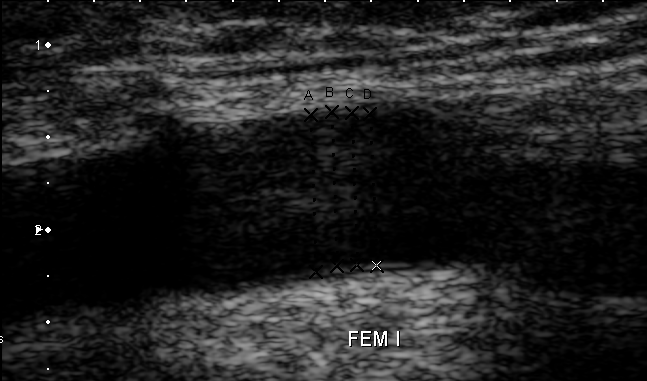
Which standard ultrasound plane is shown: fetal abdomen, fetal brain, fetal femur, fetal thorax, maternal cervix, or other? If it's fetal brain and one of the three standard brain planes (trans-thalamic, trans-cerebellum, trans-ventricular), name which.

Other